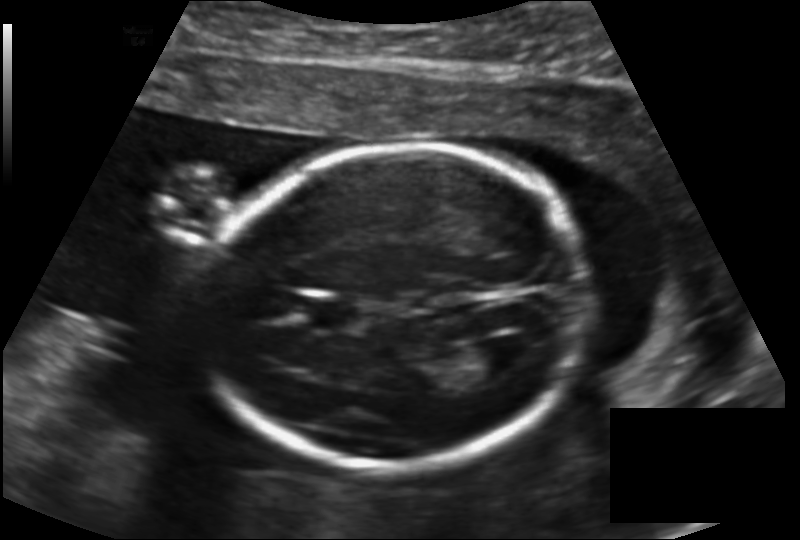
Fetal head ultrasound. Image width: 117.6 mm. Locate the fetal head.

Head: [203,144,584,468]